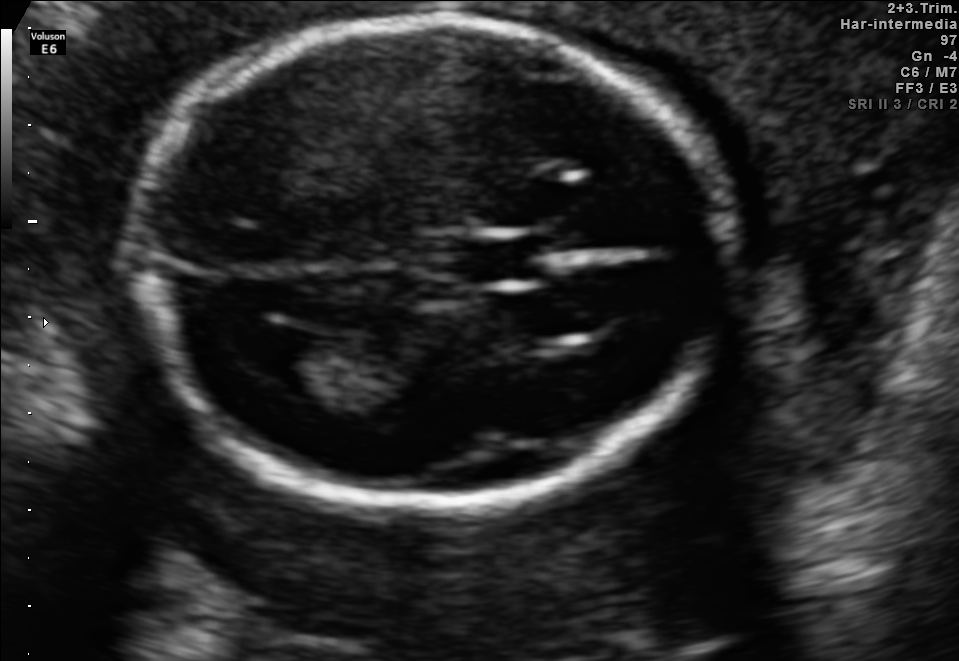
In this fetal brain, trans-ventricular plane, give the bounding box of the cavum septum pellucidum.

[442,239,561,282]